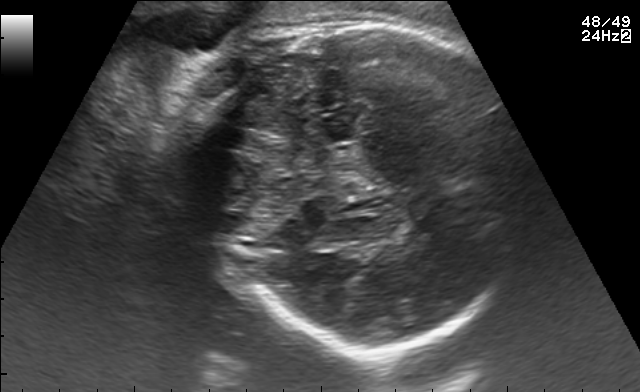
Fetal brain, trans-thalamic plane. Locate the fetal head and, if visible, the cavum septum pellucidum (CSP) and lateral ventricle (LV). Give bounding boxes as [x1,y1,x2,y2].

Head: [187,15,531,344]